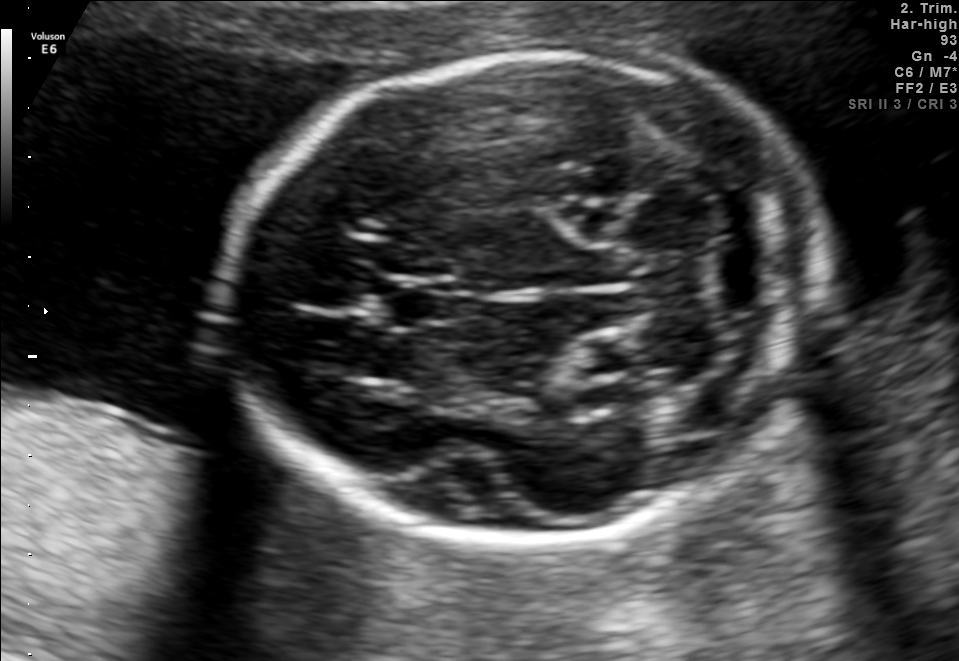
This is a 2D ultrasound frame. Does it show fetal abdomen, fetal brain, fetal femur, fetal thorax, maternal cervix, or other? If it's fetal brain and one of the three standard brain planes (trans-thalamic, trans-cerebellum, trans-ventricular), name which.

Fetal brain (trans-cerebellum plane)